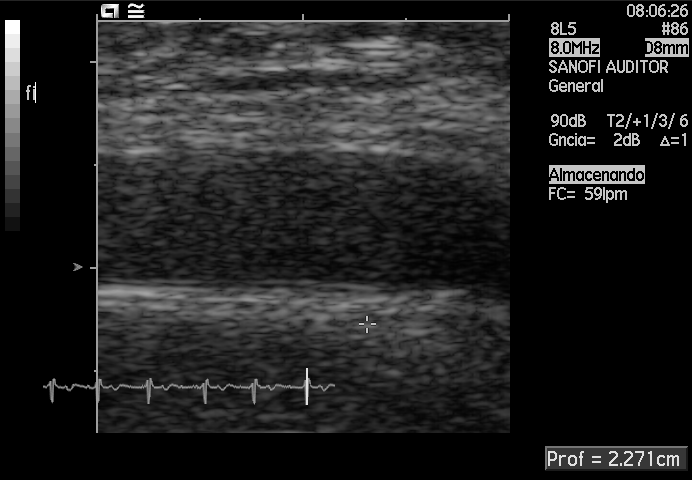
Classify this ultrasound image as one of these — fetal abdomen, fetal brain, fetal femur, fetal thorax, maternal cervix, or other. If it's fetal brain and one of the three standard brain planes (trans-thalamic, trans-cerebellum, trans-ventricular), name which.

Other